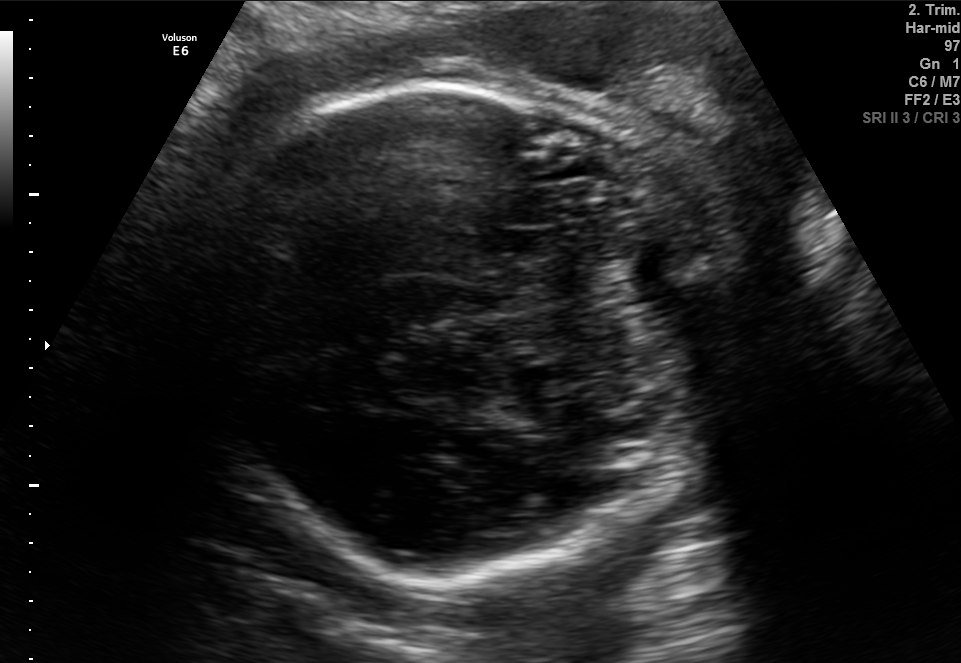
Fetal brain, trans-cerebellum plane. Give [x1,y1,x2,y2] bounding boxes for each visible structure among: fetal head, CSP, LV.

Head: [204,80,710,581]